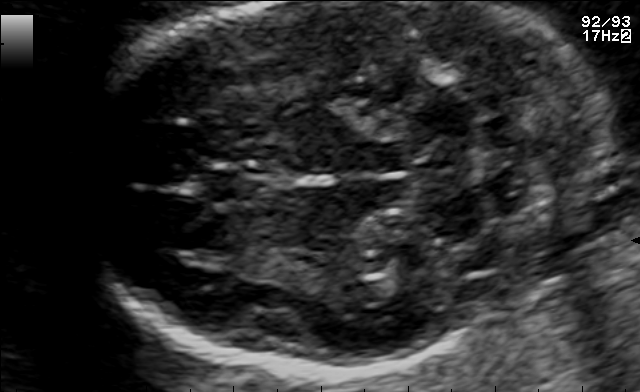
In this fetal brain, trans-cerebellum plane, give the bounding box of the cavum septum pellucidum.

[197,165,274,205]